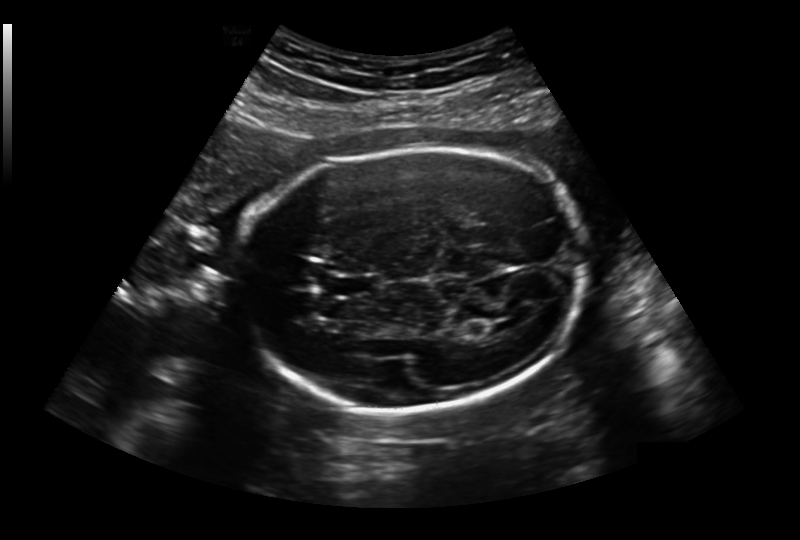
Estimate the fetal head circumference from this 2D ultrasound. Image width: 188.7 mm.

Head circumference: 231.5 mm.